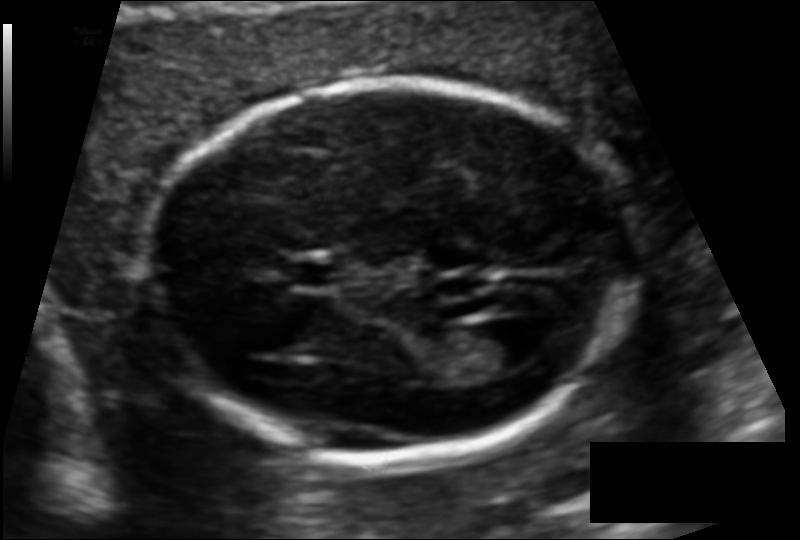
Fetal head ultrasound. Image width: 88.0 mm. Locate the lateral ventricle.

Lateral ventricle: [462,309,552,380]